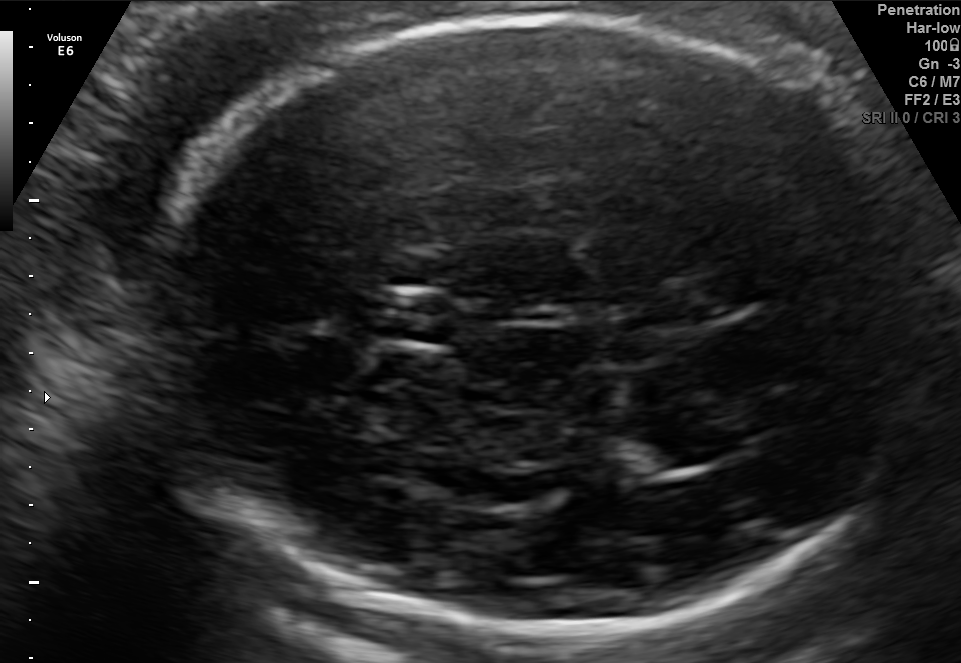
Fetal brain, trans-thalamic plane. Where is the fetal head?

Head bounding box: [137,20,940,631]